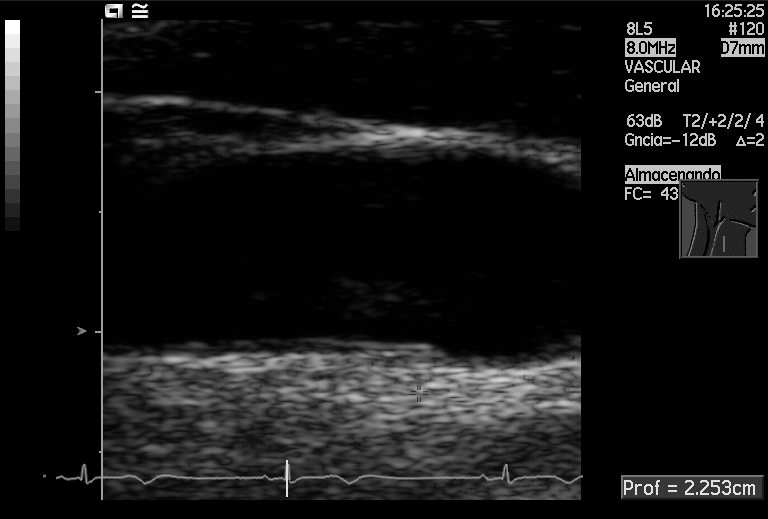
This is a 2D ultrasound frame. Does it show fetal abdomen, fetal brain, fetal femur, fetal thorax, maternal cervix, or other? If it's fetal brain and one of the three standard brain planes (trans-thalamic, trans-cerebellum, trans-ventricular), name which.

Other